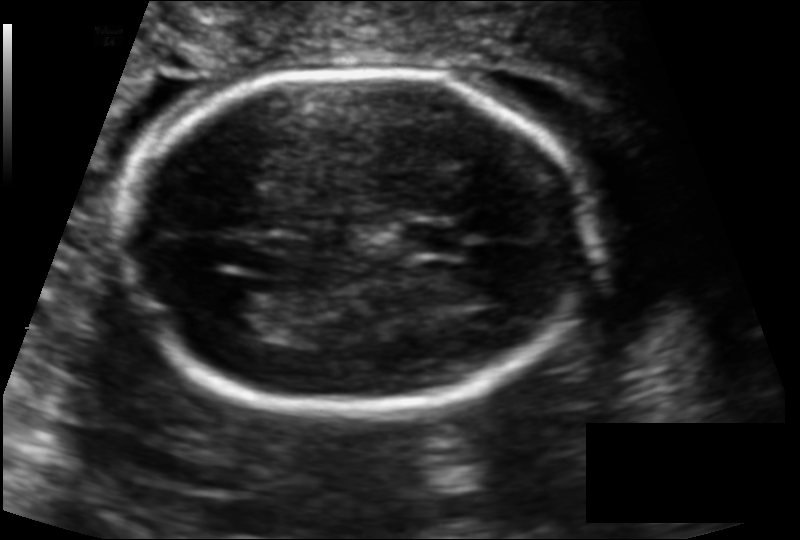
Estimate the fetal head circumference from this 2D ultrasound. Image width: 97.4 mm.

Head circumference: 160.2 mm.